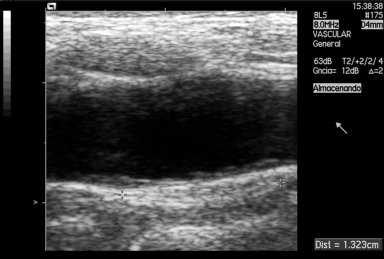
This is a 2D ultrasound frame. Does it show fetal abdomen, fetal brain, fetal femur, fetal thorax, maternal cervix, or other? If it's fetal brain and one of the three standard brain planes (trans-thalamic, trans-cerebellum, trans-ventricular), name which.

Other